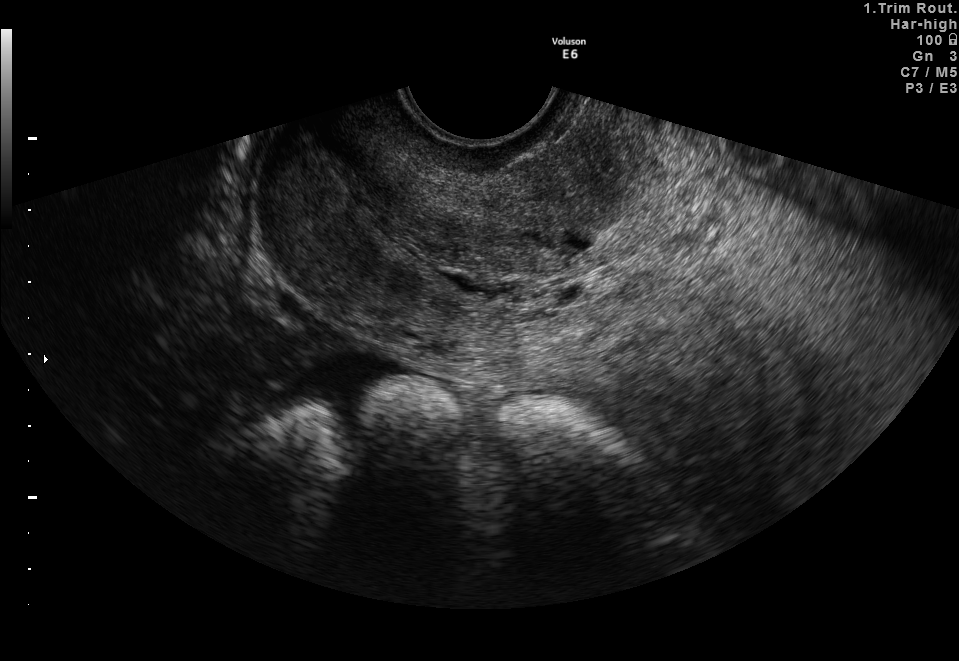
Which standard ultrasound plane is shown: fetal abdomen, fetal brain, fetal femur, fetal thorax, maternal cervix, or other? If it's fetal brain and one of the three standard brain planes (trans-thalamic, trans-cerebellum, trans-ventricular), name which.

Maternal cervix